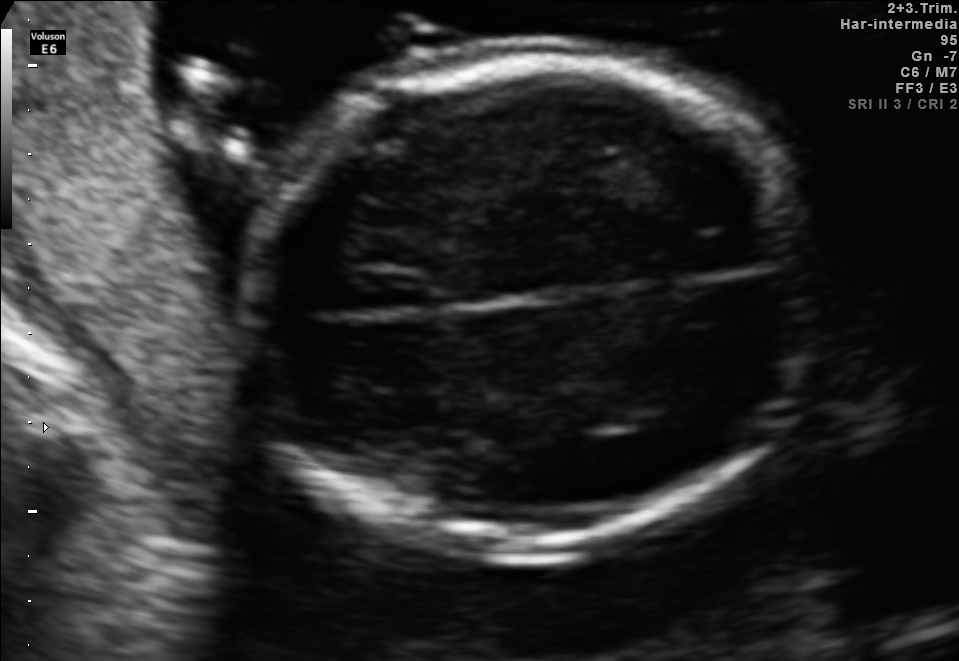
Fetal brain, trans-thalamic plane. Where is the fetal head?

Head bounding box: [260,54,813,545]